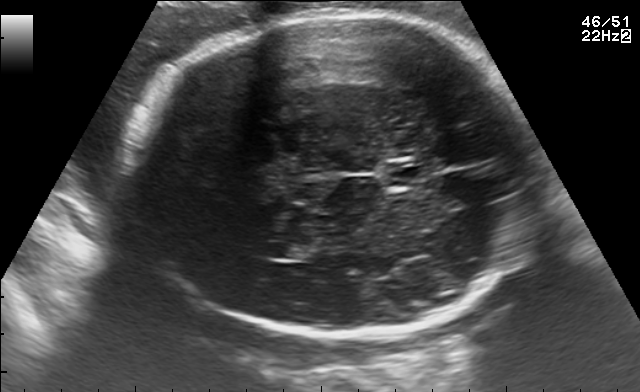
Fetal brain, trans-thalamic plane. Locate the fetal head and, if visible, the cavum septum pellucidum (CSP) and lateral ventricle (LV). Give bounding boxes as [x1,y1,x2,y2].

Head: [125,17,539,336]
CSP: [387,161,427,187]
Lateral ventricle: [261,240,312,260]